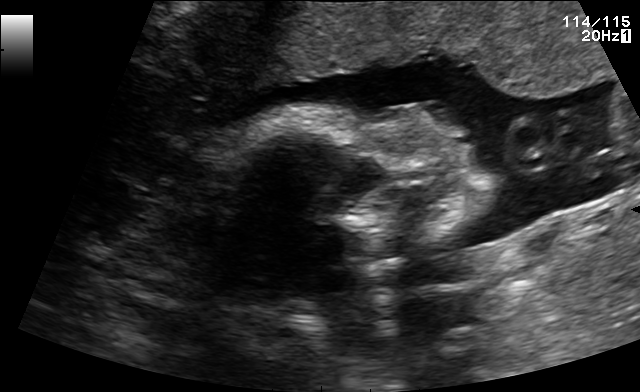
Identify the standard plane in this ultrasound image: fetal abdomen, fetal brain, fetal femur, fetal thorax, maternal cervix, or other. If it's fetal brain and one of the three standard brain planes (trans-thalamic, trans-cerebellum, trans-ventricular), name which.

Other